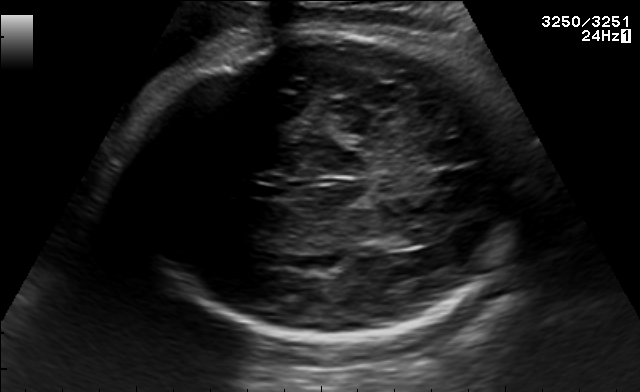
Fetal brain, trans-thalamic plane. Where is the lateral ventricle?

Lateral ventricle bounding box: [377,226,432,252]